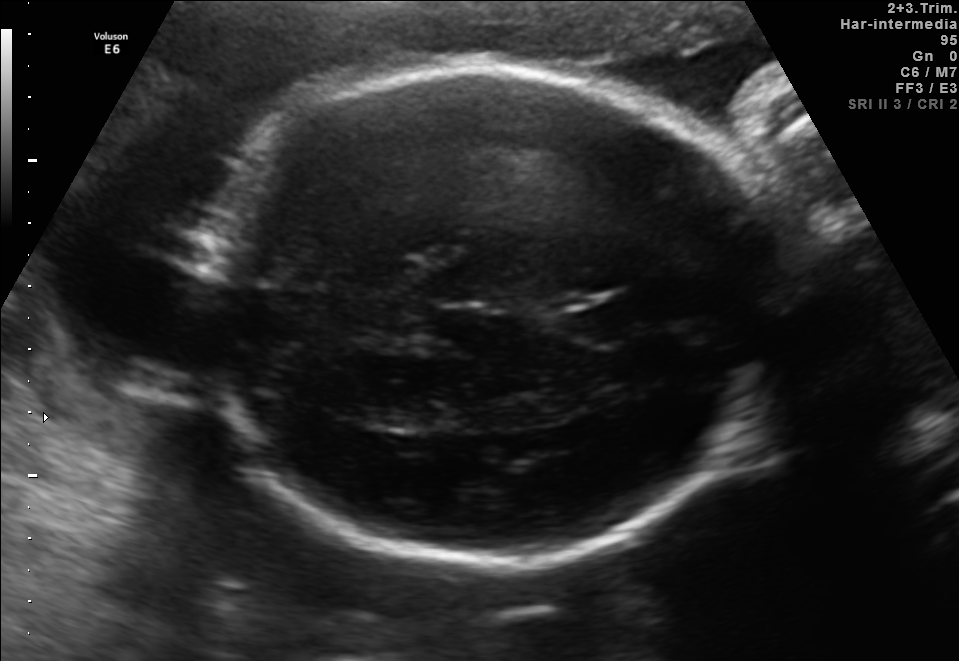
Fetal brain, trans-thalamic plane. Locate the lateral ventricle.

Lateral ventricle: [344,393,432,431]